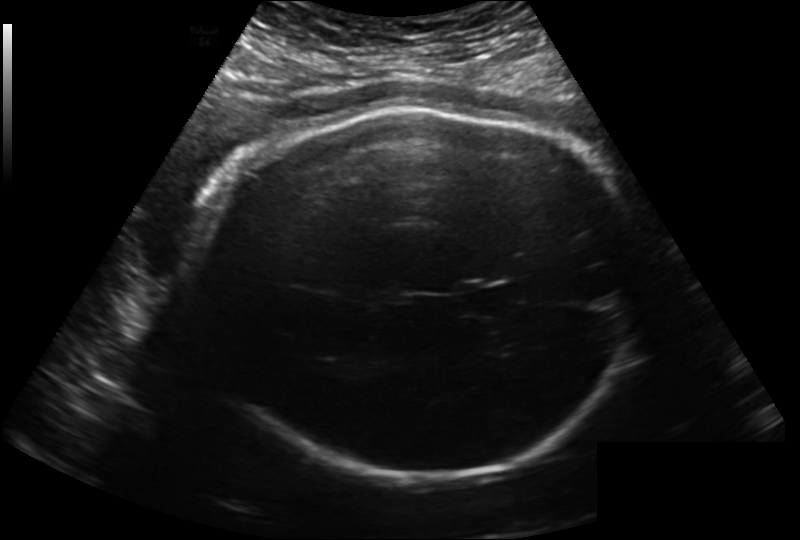
In this fetal head ultrasound, give the bounding box of the fetal head. Image width: 177.2 mm.

[196,106,639,480]